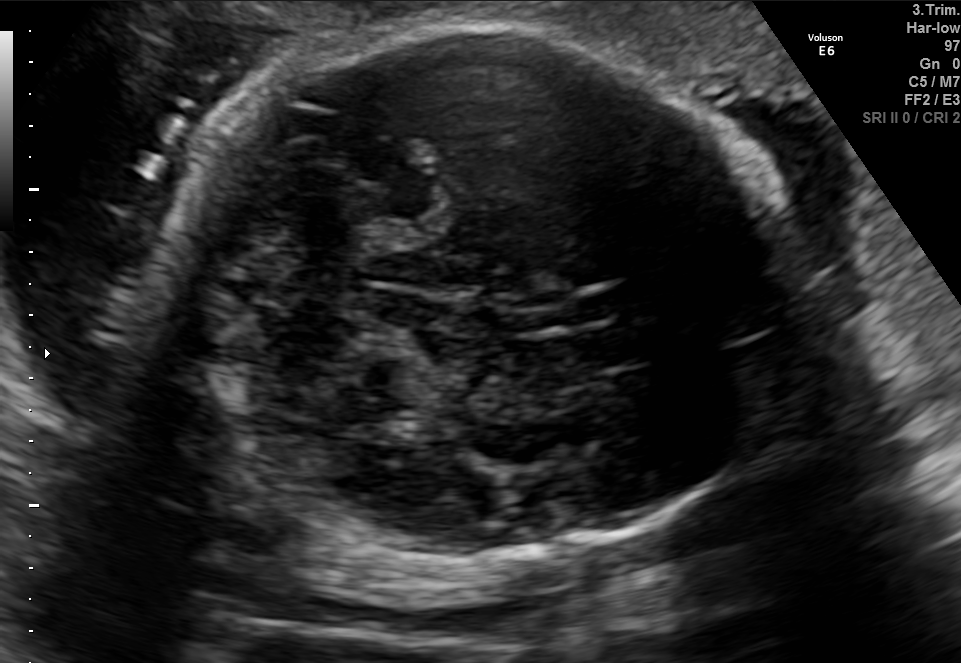
Fetal brain, trans-cerebellum plane. Give [x1,y1,x2,y2] bounding boxes for each visible structure among: fetal head, CSP, LV.

Head: [162,26,795,561]